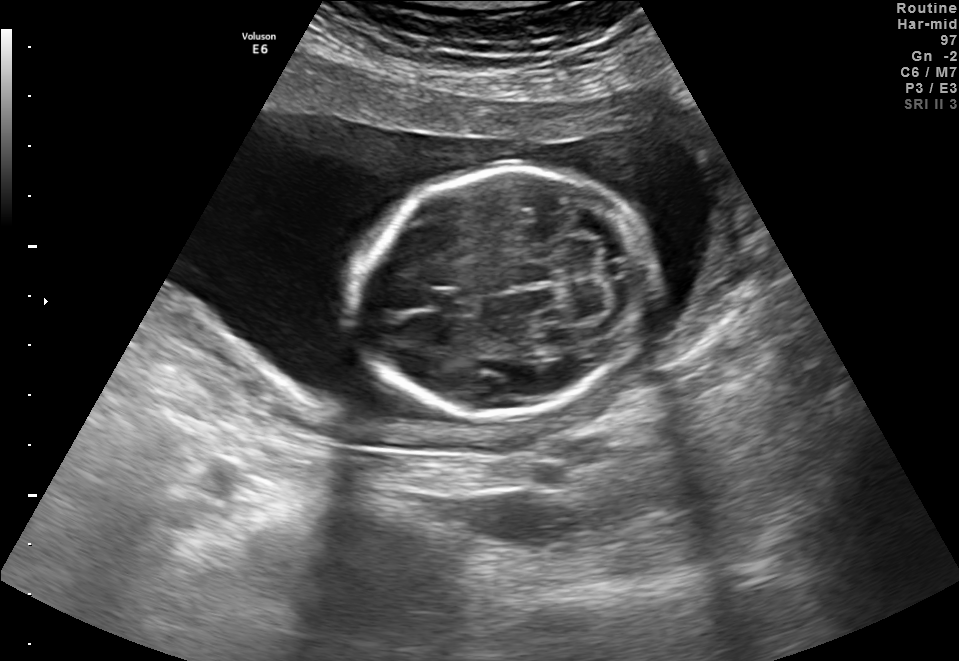
Fetal brain, trans-cerebellum plane. Where is the fetal head?

Head bounding box: [351,169,654,416]